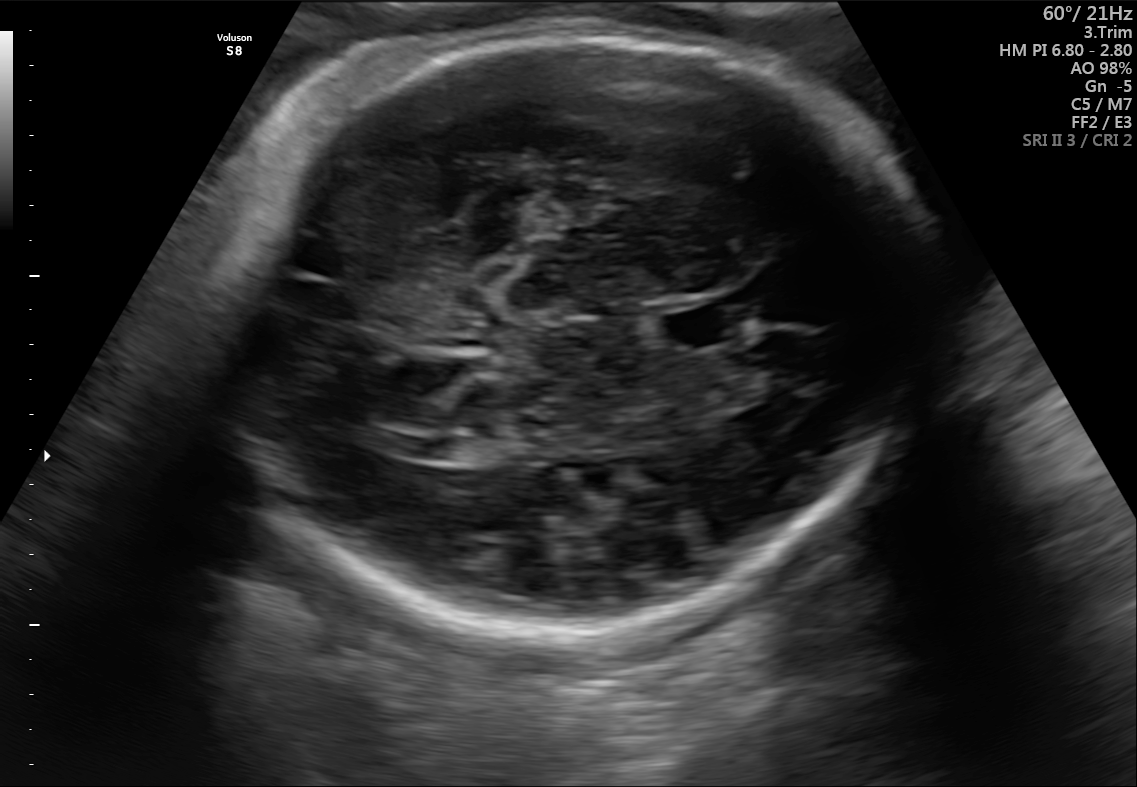
In this fetal brain, trans-thalamic plane, give the bounding box of the fetal head.

[206,29,931,623]